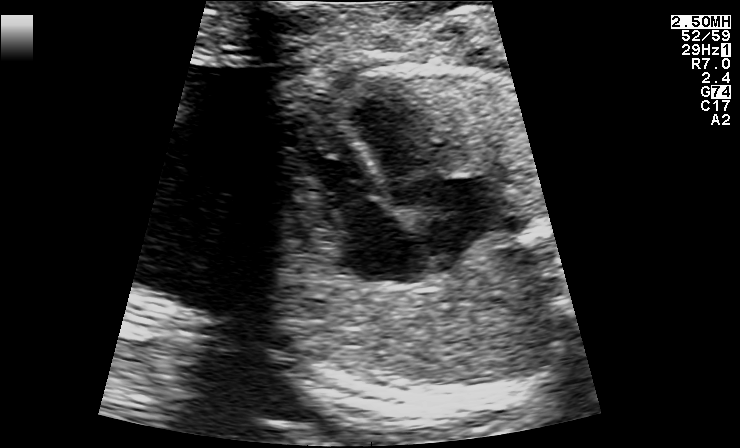
Identify the standard plane in this ultrasound image: fetal abdomen, fetal brain, fetal femur, fetal thorax, maternal cervix, or other. If it's fetal brain and one of the three standard brain planes (trans-thalamic, trans-cerebellum, trans-ventricular), name which.

Fetal thorax